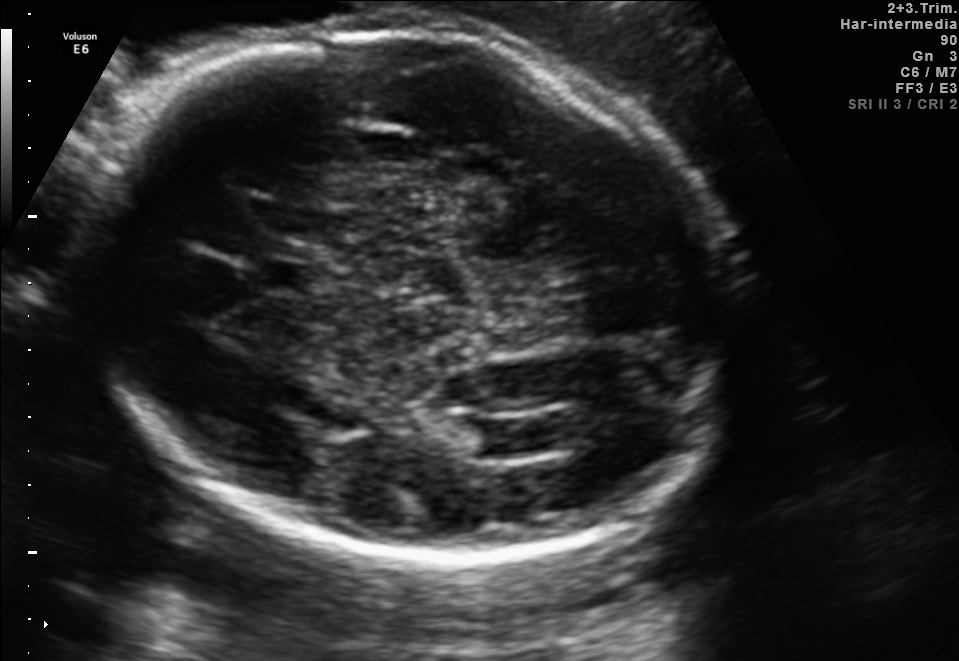
Fetal brain, trans-ventricular plane. Locate the lateral ventricle.

Lateral ventricle: [470,410,566,458]